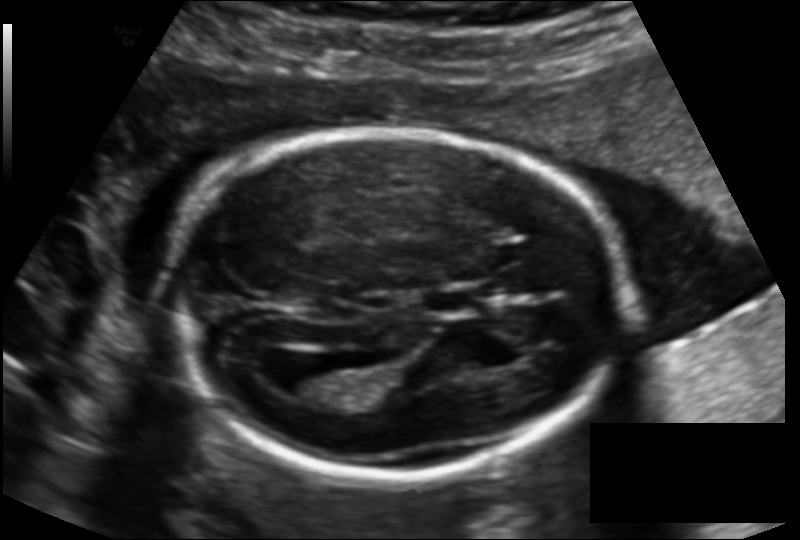
In this fetal head ultrasound, give bounding boxes for the head outline, cavum septum pellucidum (CSP), and lateral ventricle (LV), where visible. Image width: 109.0 mm.

Head: [165,130,630,475]
CSP: [421,287,477,315]
Lateral ventricle: [279,354,353,405]